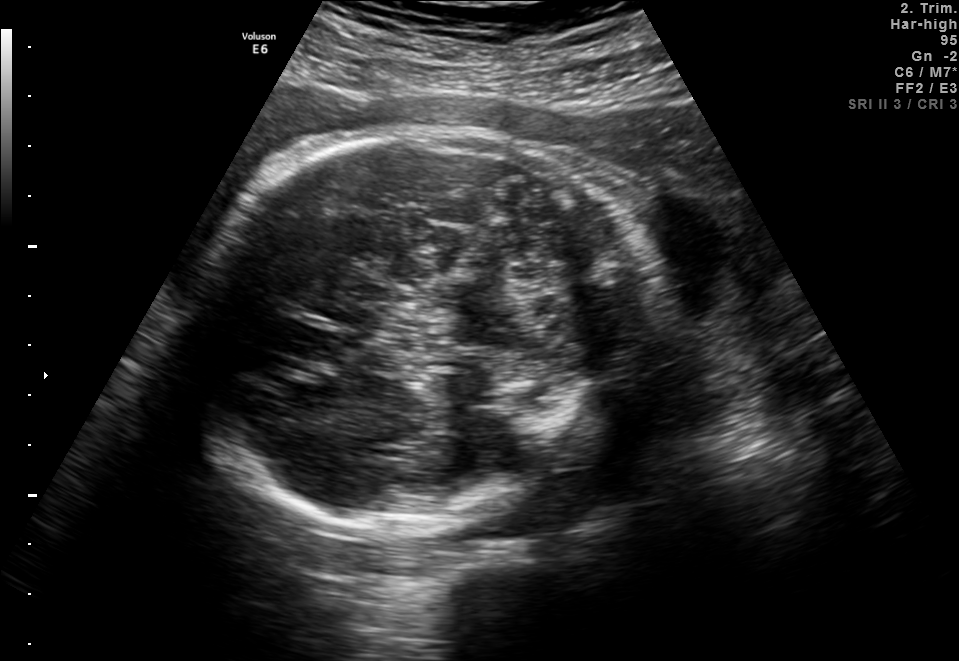
Fetal brain, trans-thalamic plane. Where is the fetal head?

Head bounding box: [192,130,657,535]